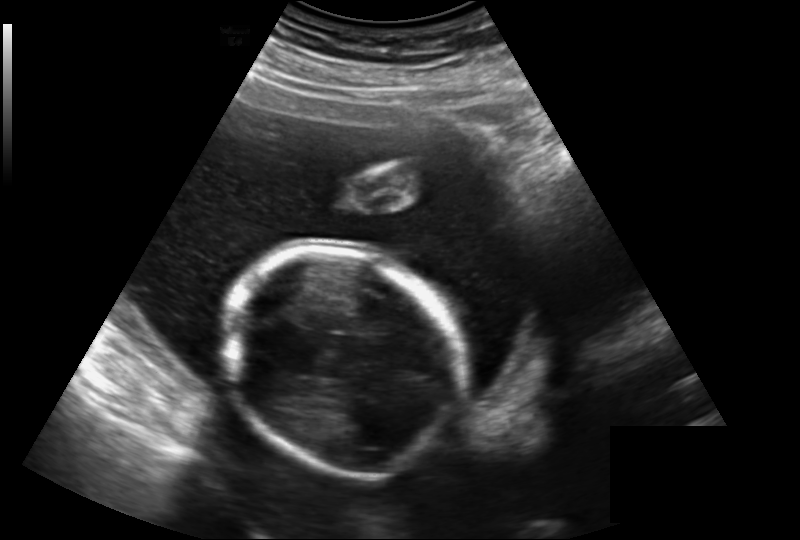
What is the fetal head circumference? Image width is 175.3 mm.

163.1 mm